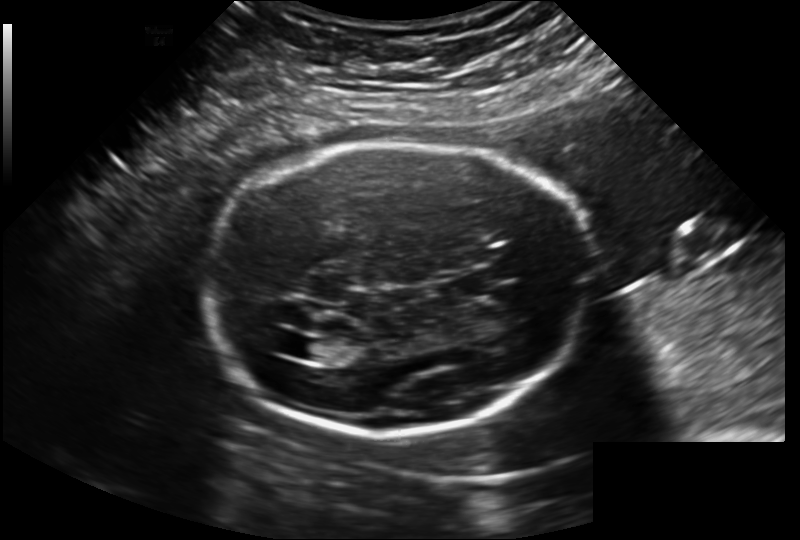
In this fetal head ultrasound, give the bounding box of the fetal head. Image width: 161.6 mm.

[205,141,585,433]